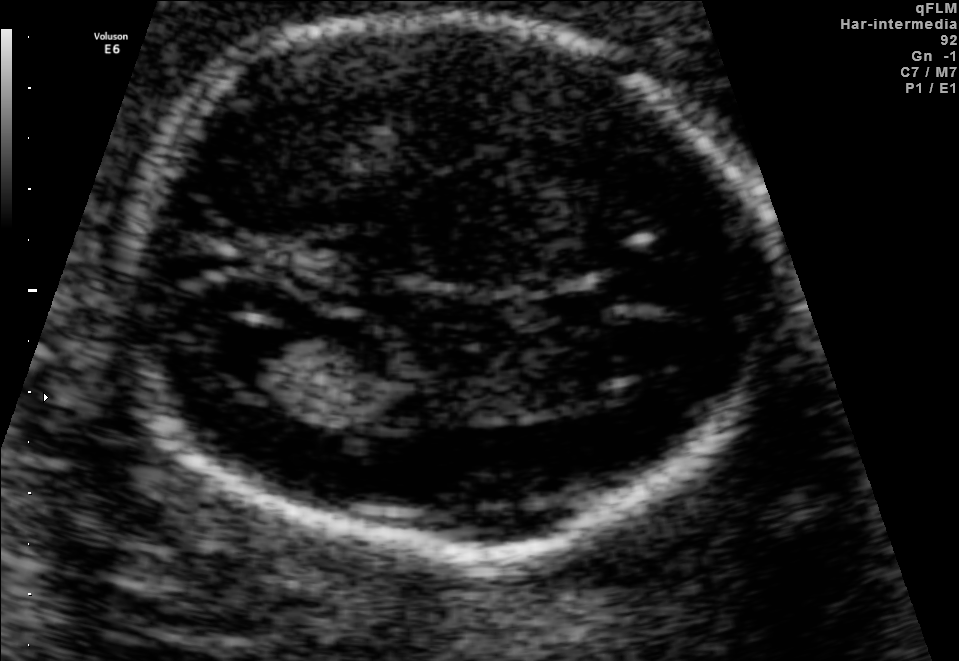
Classify this ultrasound image as one of these — fetal abdomen, fetal brain, fetal femur, fetal thorax, maternal cervix, or other. If it's fetal brain and one of the three standard brain planes (trans-thalamic, trans-cerebellum, trans-ventricular), name which.

Fetal brain (trans-ventricular plane)